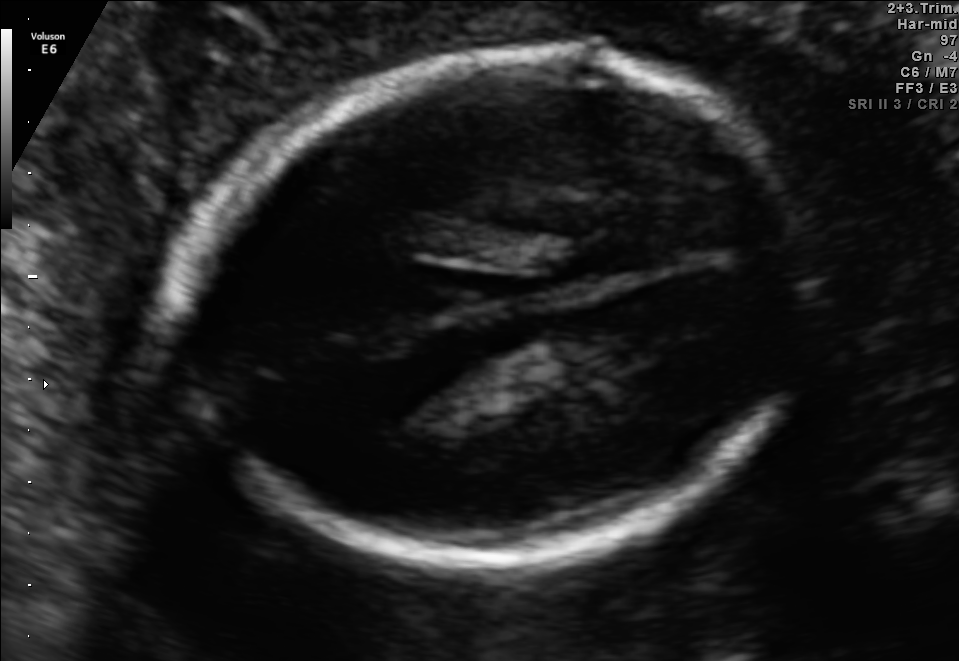
Classify this ultrasound image as one of these — fetal abdomen, fetal brain, fetal femur, fetal thorax, maternal cervix, or other. If it's fetal brain and one of the three standard brain planes (trans-thalamic, trans-cerebellum, trans-ventricular), name which.

Fetal brain (trans-thalamic plane)